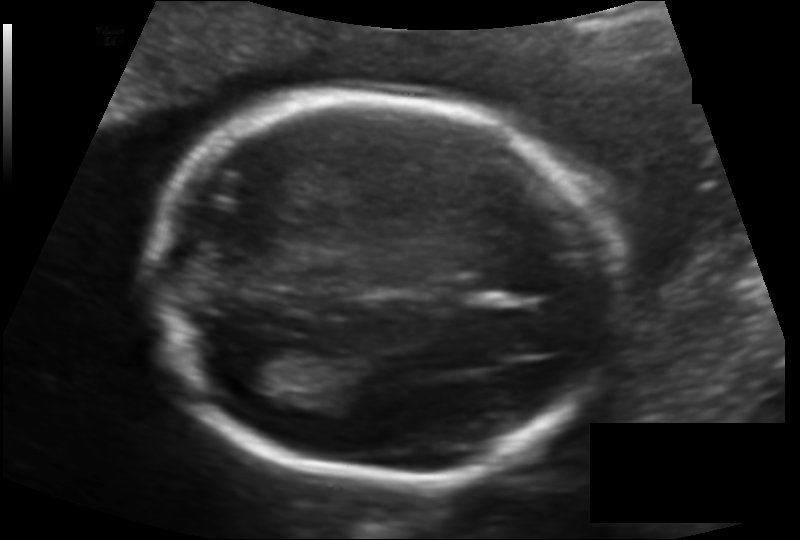
Measure the fetal head circumference shown in this ultrasound image. Image width: 102.7 mm.

Head circumference: 174.3 mm.